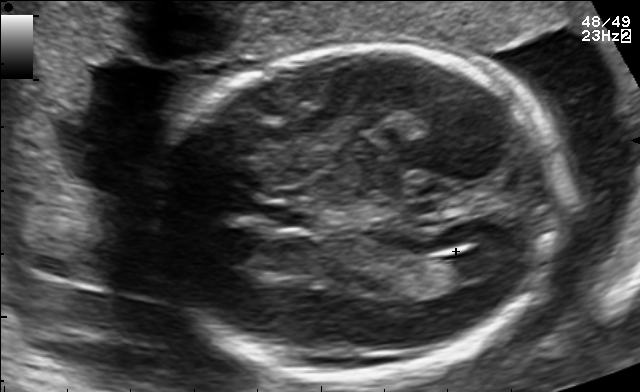
In this fetal brain, trans-ventricular plane, give bounding boxes for the head outline, cavum septum pellucidum (CSP), and lateral ventricle (LV), where visible.

Head: [158,43,573,384]
CSP: [253,198,322,235]
Lateral ventricle: [437,241,510,287]